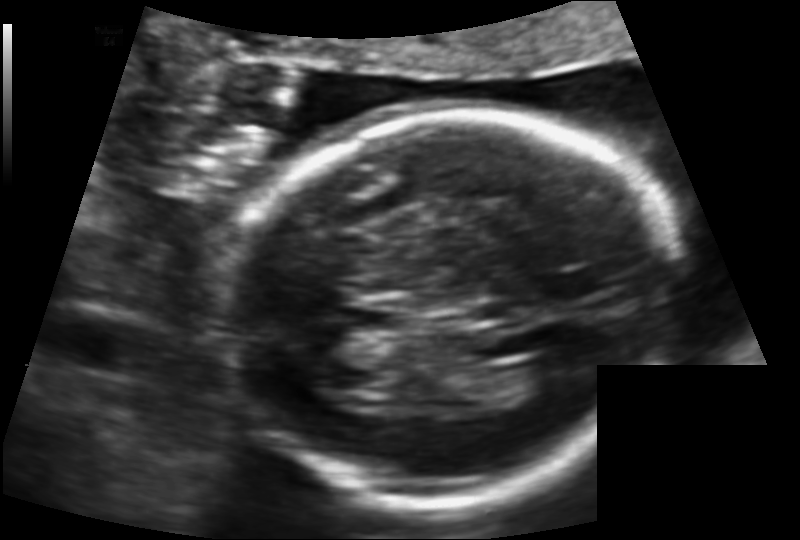
Fetal head ultrasound. Image width: 97.9 mm. Locate the fetal head.

Head: [228,111,672,504]